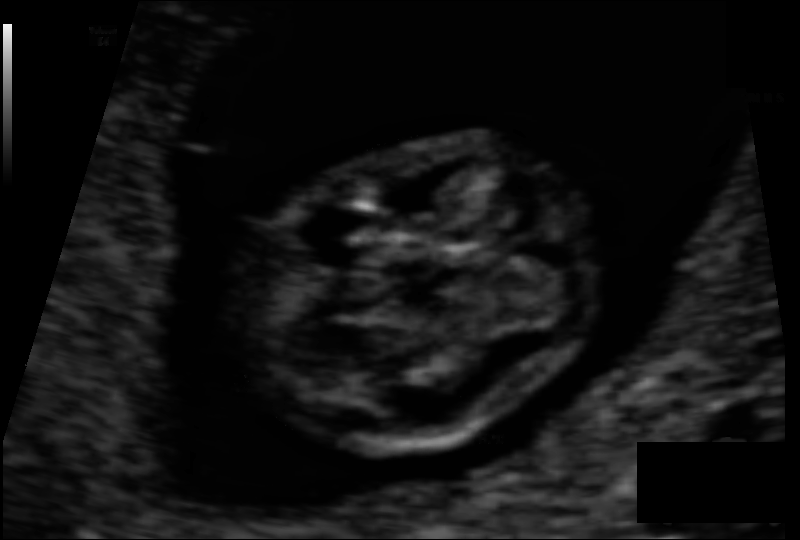
In this fetal head ultrasound, give bounding boxes for the head outline, cavum septum pellucidum (CSP), and lateral ventricle (LV), where visible. Image width: 48.2 mm.

Head: [245,141,596,446]